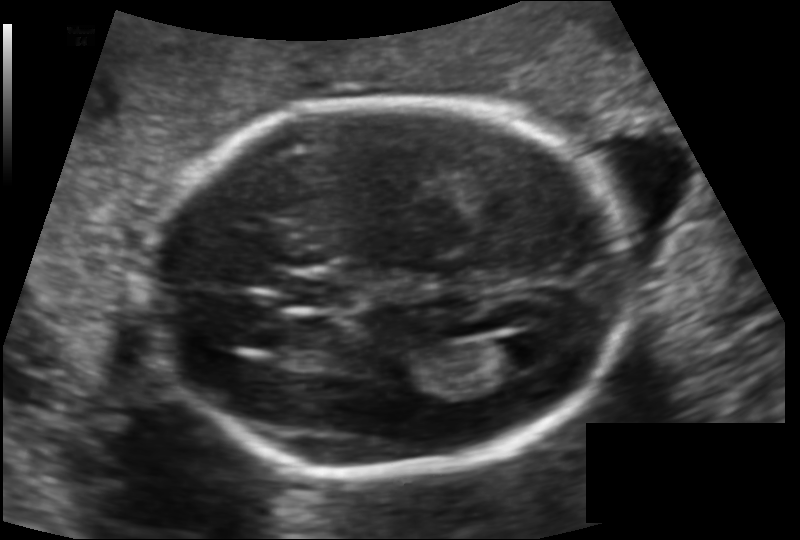
In this fetal head ultrasound, give bounding boxes for the head outline, cavum septum pellucidum (CSP), and lateral ventricle (LV), where visible. Image width: 100.1 mm.

Head: [149,101,624,476]
CSP: [282,275,359,308]
Lateral ventricle: [482,328,552,378]